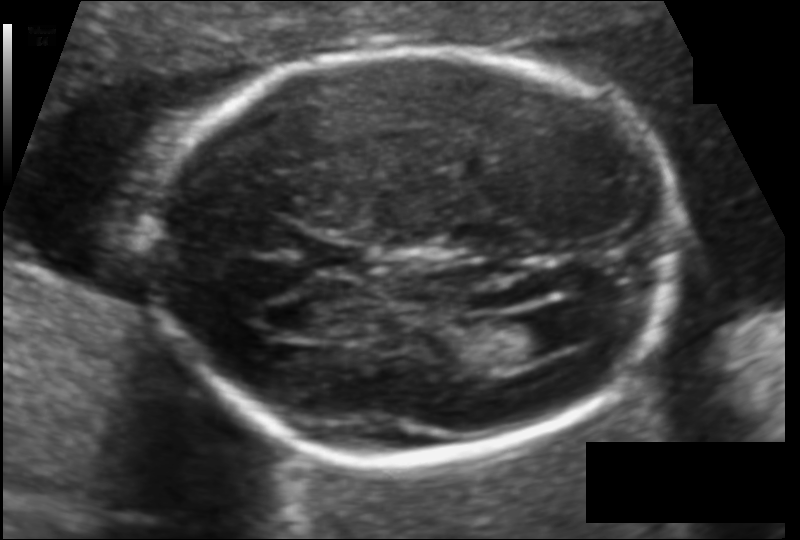
Measure the fetal head circumference shown in this ultrasound image. Image width: 89.1 mm.

Head circumference: 169.3 mm.